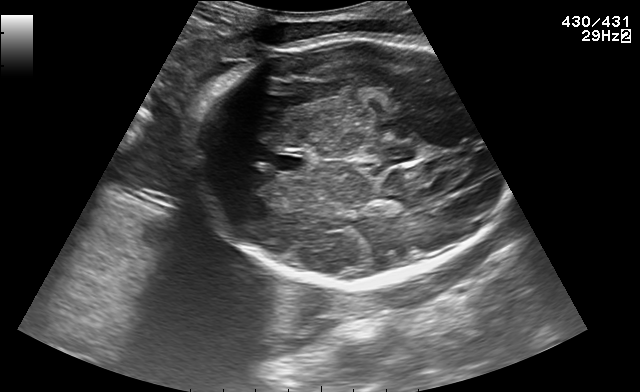
Fetal brain, trans-thalamic plane. Where is the cavum septum pellucidum?

CSP bounding box: [272,151,307,171]